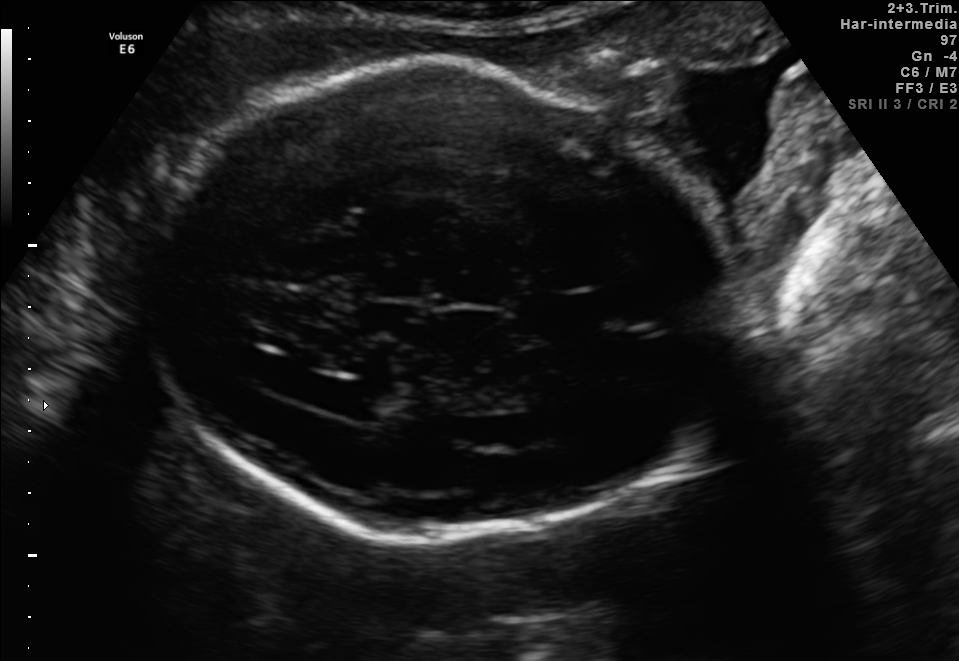
Fetal brain, trans-ventricular plane. Locate the lateral ventricle.

Lateral ventricle: [302,370,400,426]